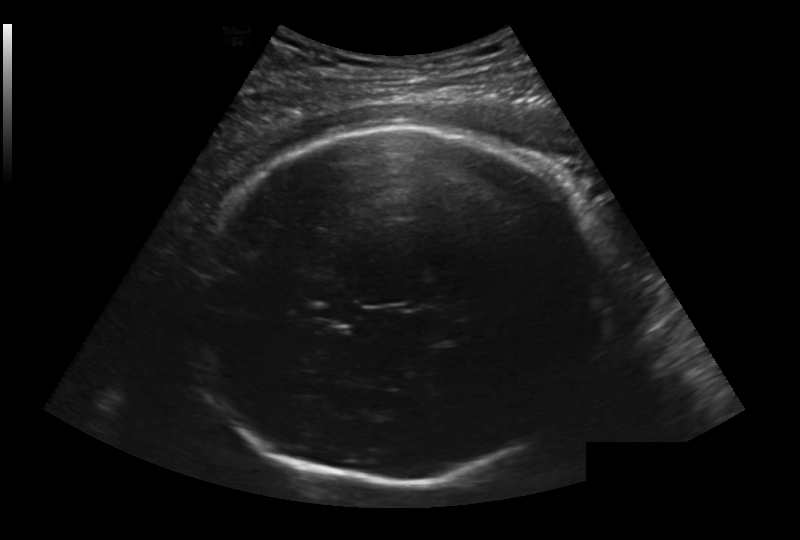
Estimate the fetal head circumference from this 2D ultrasound.

Head circumference: 289.2 mm (image width 188.7 mm).